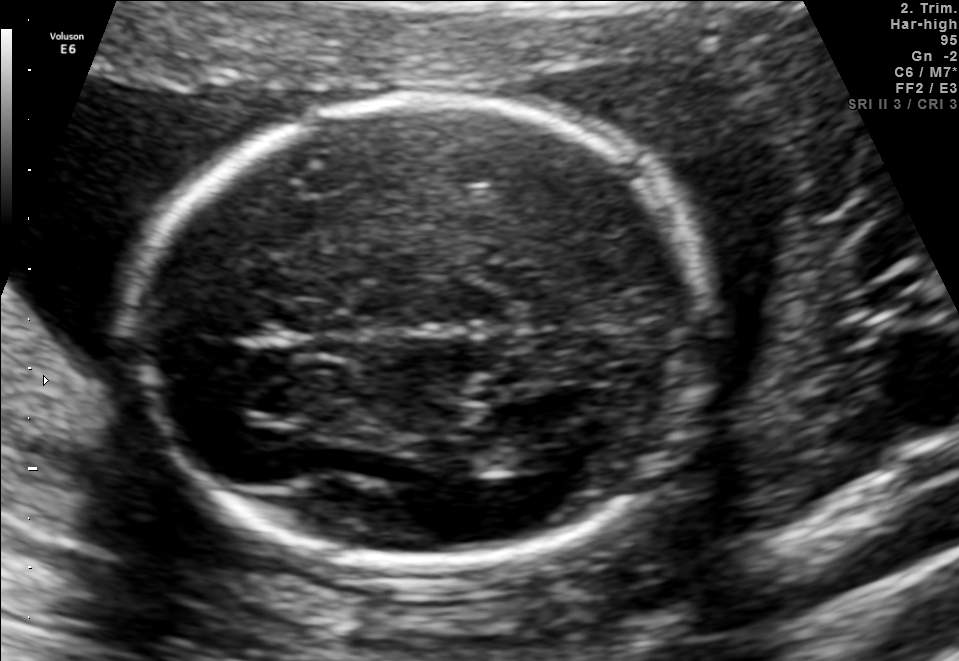
This is a 2D ultrasound frame. Does it show fetal abdomen, fetal brain, fetal femur, fetal thorax, maternal cervix, or other? If it's fetal brain and one of the three standard brain planes (trans-thalamic, trans-cerebellum, trans-ventricular), name which.

Fetal brain (trans-thalamic plane)